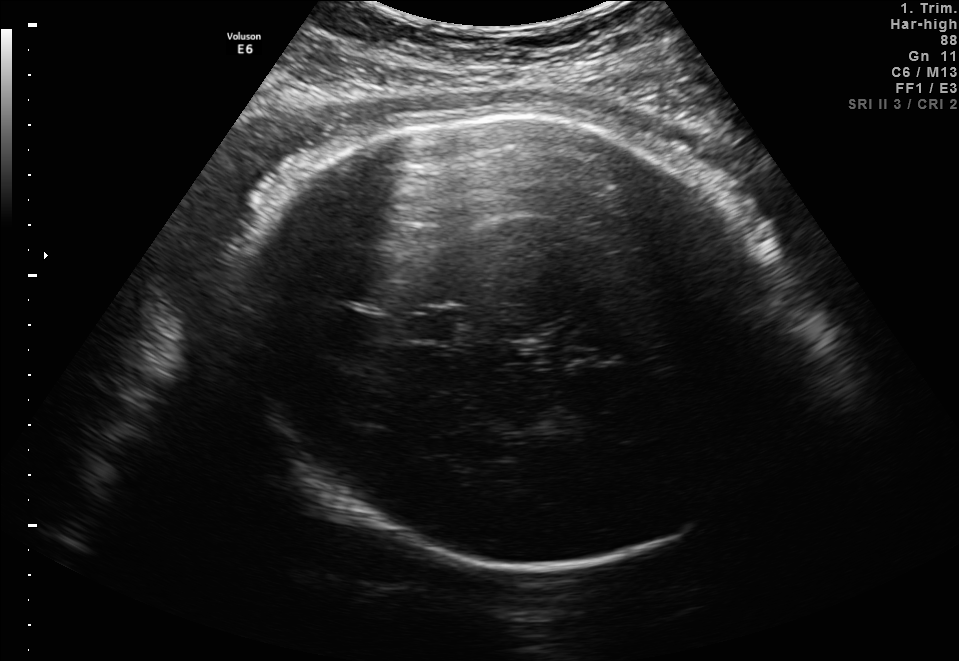
Classify this ultrasound image as one of these — fetal abdomen, fetal brain, fetal femur, fetal thorax, maternal cervix, or other. If it's fetal brain and one of the three standard brain planes (trans-thalamic, trans-cerebellum, trans-ventricular), name which.

Fetal brain (trans-thalamic plane)